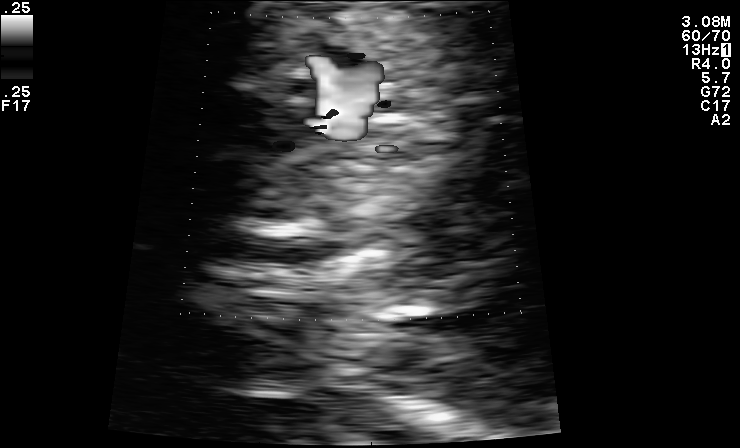
Identify the standard plane in this ultrasound image: fetal abdomen, fetal brain, fetal femur, fetal thorax, maternal cervix, or other. If it's fetal brain and one of the three standard brain planes (trans-thalamic, trans-cerebellum, trans-ventricular), name which.

Other